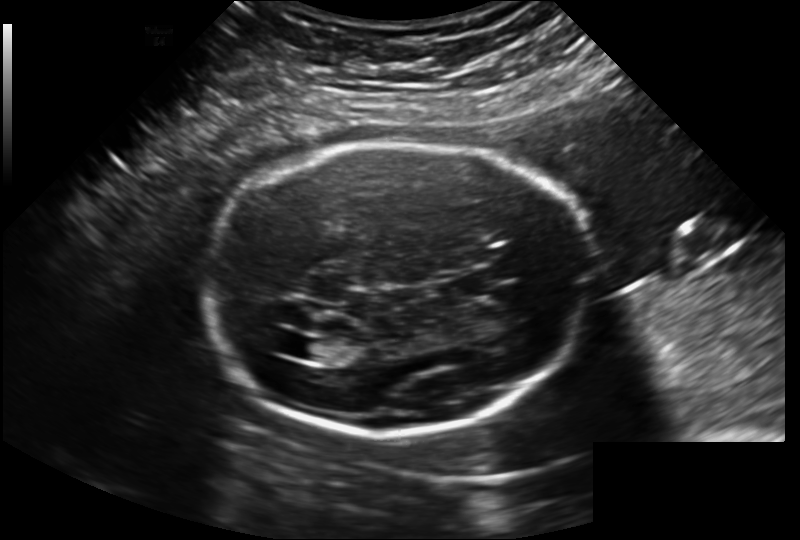
In this fetal head ultrasound, give the bounding box of the cavum septum pellucidum. Image width: 161.6 mm.

[435,269,491,308]